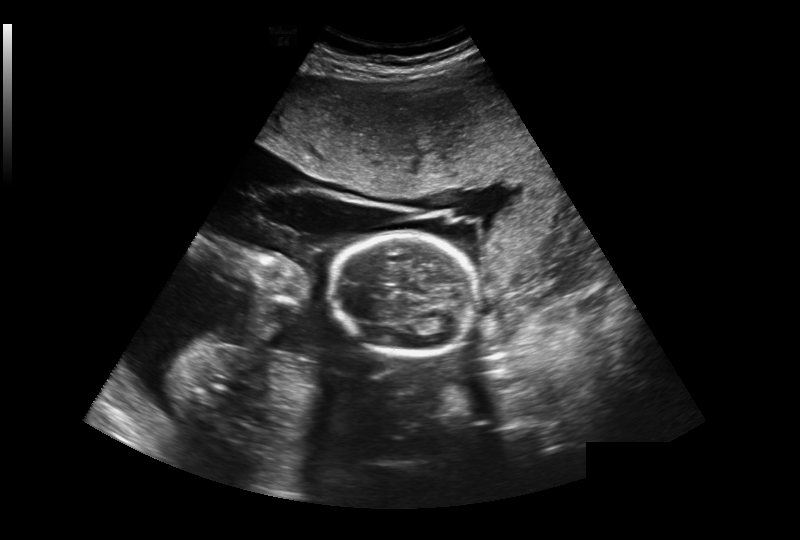
Estimate the fetal head circumference from this 2D ultrasound. Image width: 314.6 mm.

Head circumference: 172.7 mm.